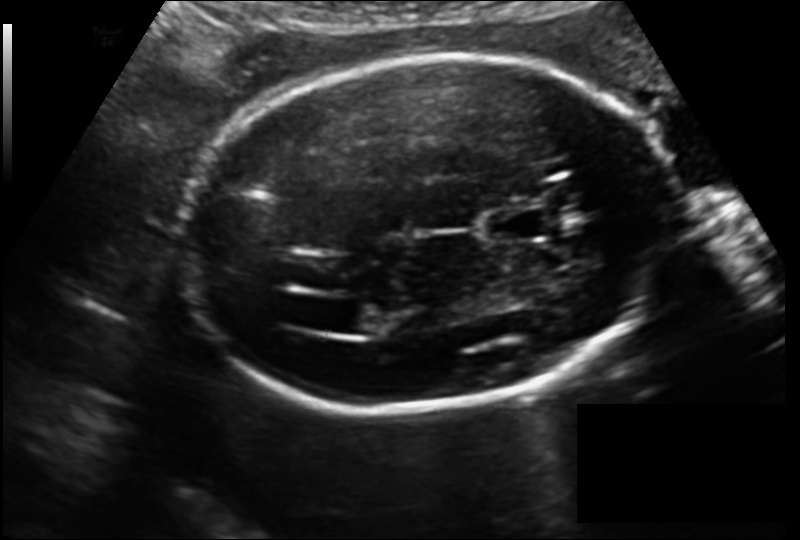
In this fetal head ultrasound, give the bounding box of the cavum septum pellucidum. Image width: 120.3 mm.

[484,206,547,243]